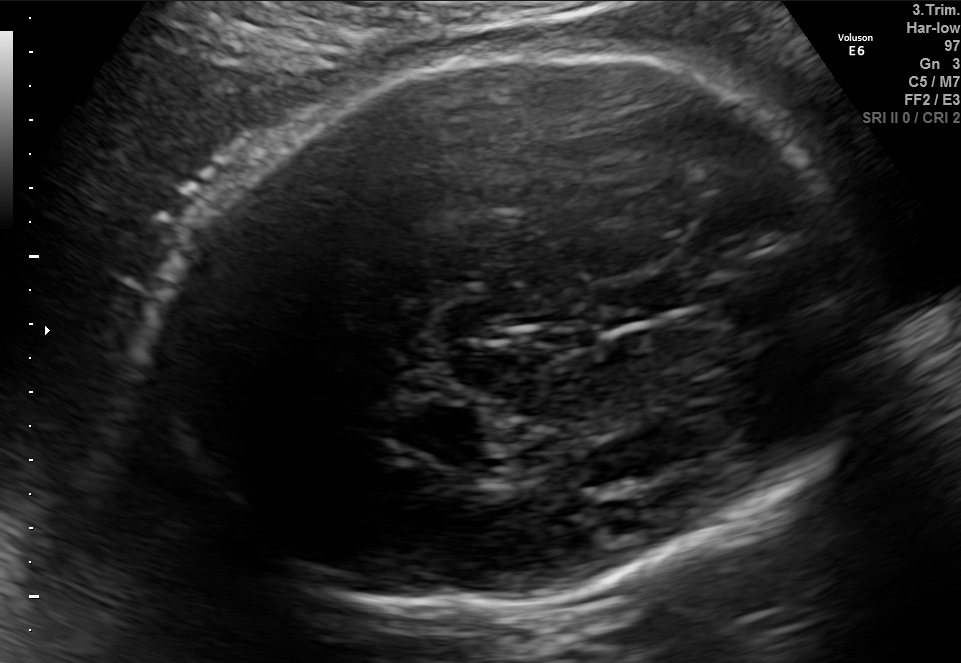
Classify this ultrasound image as one of these — fetal abdomen, fetal brain, fetal femur, fetal thorax, maternal cervix, or other. If it's fetal brain and one of the three standard brain planes (trans-thalamic, trans-cerebellum, trans-ventricular), name which.

Fetal brain (trans-thalamic plane)